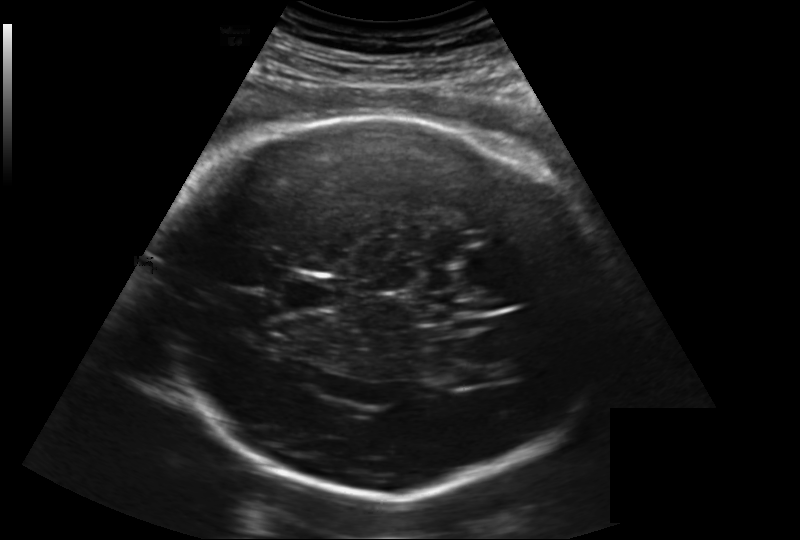
In this fetal head ultrasound, give bounding boxes for the head outline, cavum septum pellucidum (CSP), and lateral ventricle (LV), where visible. Image width: 175.3 mm.

Head: [158,116,611,499]
CSP: [280,278,336,311]
Lateral ventricle: [439,347,500,390]